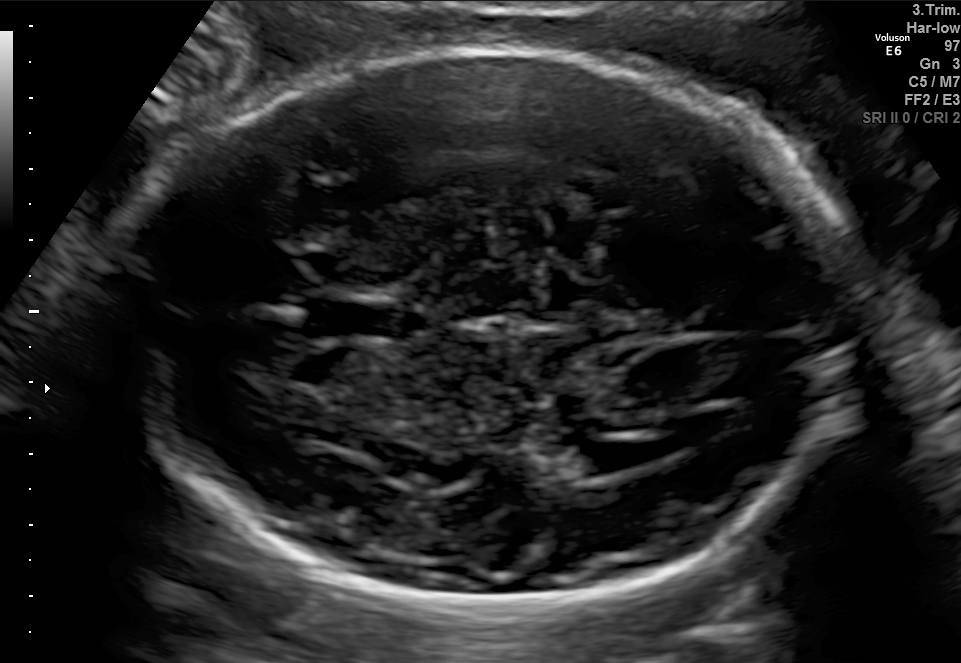
Fetal brain, trans-ventricular plane. Where is the lateral ventricle?

Lateral ventricle bounding box: [573,434,660,481]